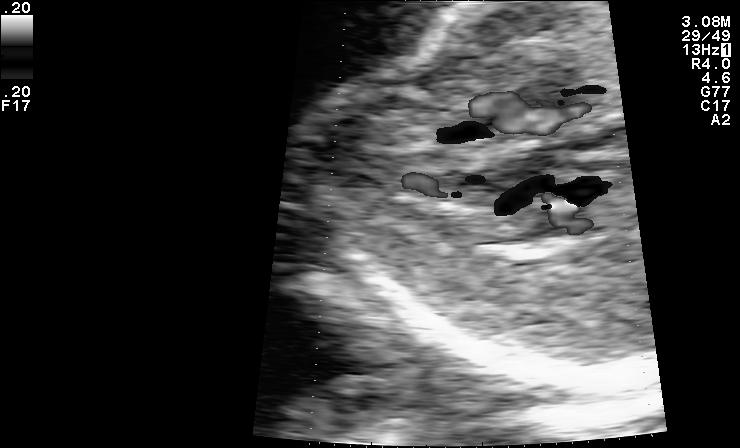
Classify this ultrasound image as one of these — fetal abdomen, fetal brain, fetal femur, fetal thorax, maternal cervix, or other. If it's fetal brain and one of the three standard brain planes (trans-thalamic, trans-cerebellum, trans-ventricular), name which.

Other